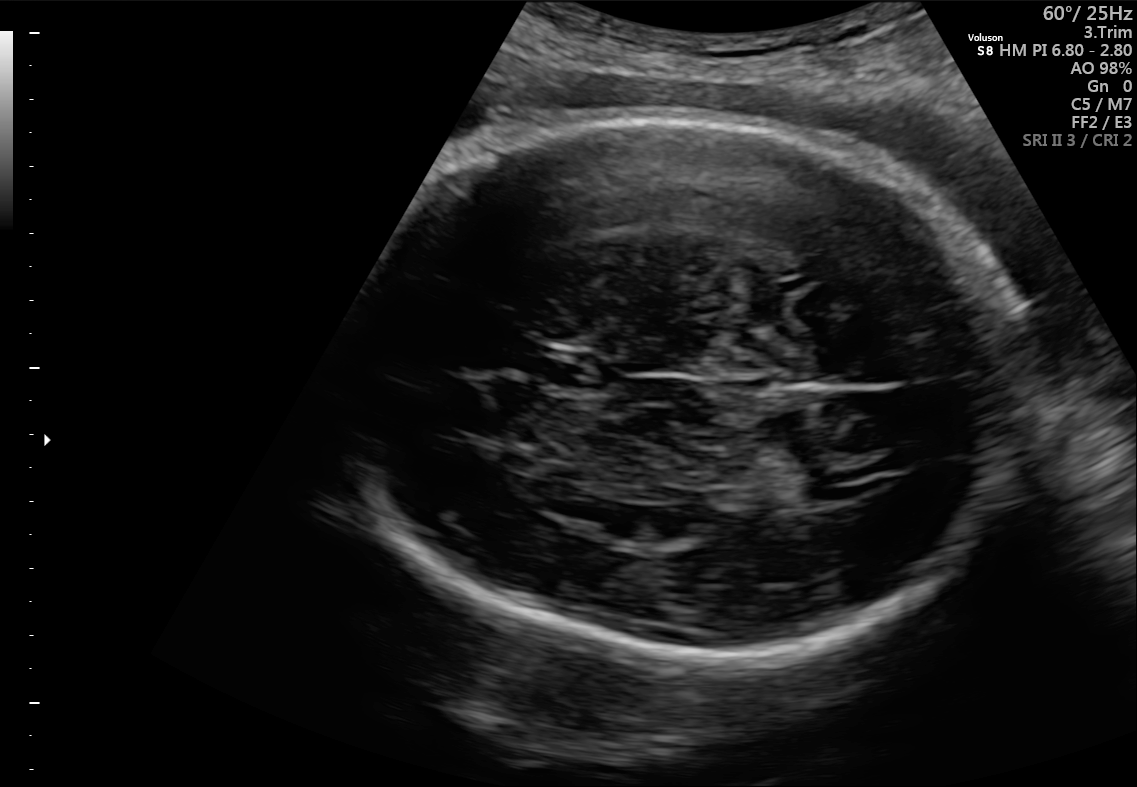
Fetal brain, trans-thalamic plane. Where is the cavum septum pellucidum?

CSP bounding box: [544,348,612,393]